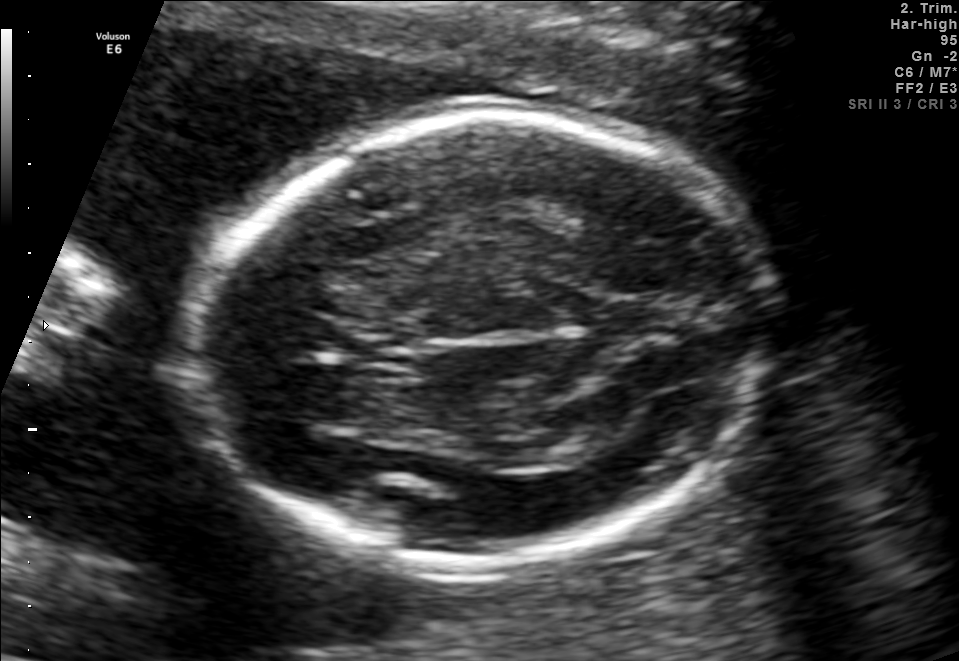
Fetal brain, trans-thalamic plane. Locate the fetal head and, if visible, the cavum septum pellucidum (CSP) and lateral ventricle (LV). Give bounding boxes as [x1,y1,x2,y2].

Head: [187,114,770,567]